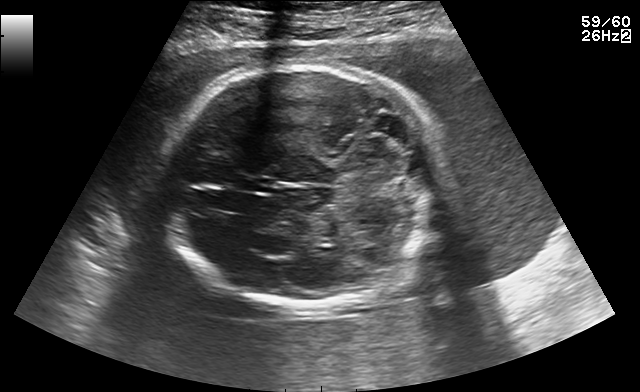
Fetal brain, trans-cerebellum plane. Give [x1,y1,x2,y2] bounding boxes for each visible structure among: fetal head, CSP, LV.

Head: [161,65,448,306]
CSP: [237,174,273,195]